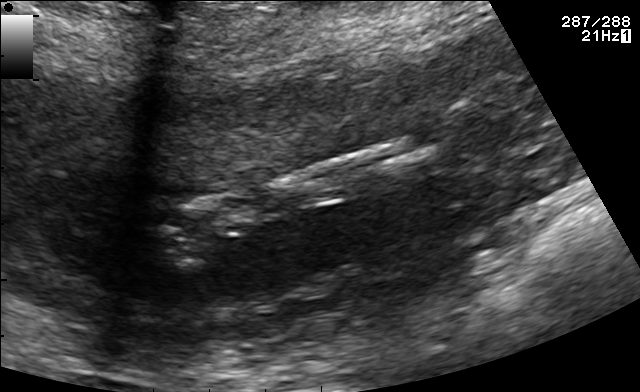
Classify this ultrasound image as one of these — fetal abdomen, fetal brain, fetal femur, fetal thorax, maternal cervix, or other. If it's fetal brain and one of the three standard brain planes (trans-thalamic, trans-cerebellum, trans-ventricular), name which.

Other